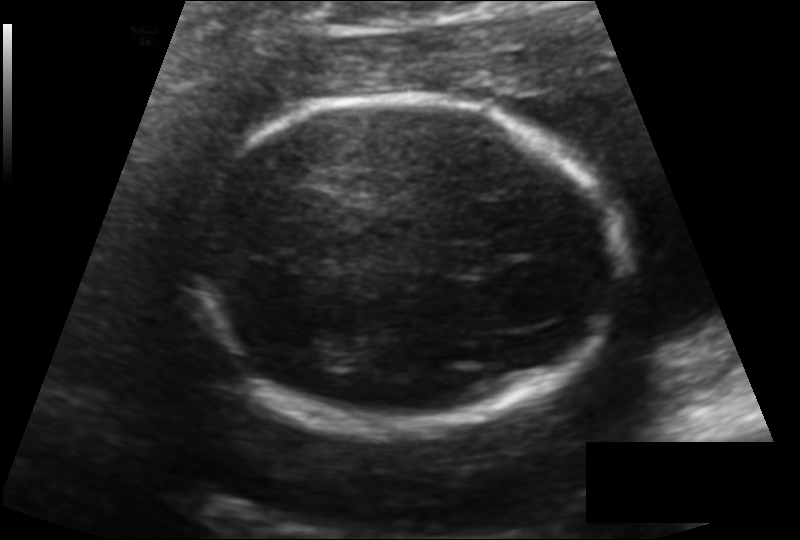
From this fetal ultrasound, estimate the head circumference (image width 109.0 mm).

Head circumference: 166.9 mm.